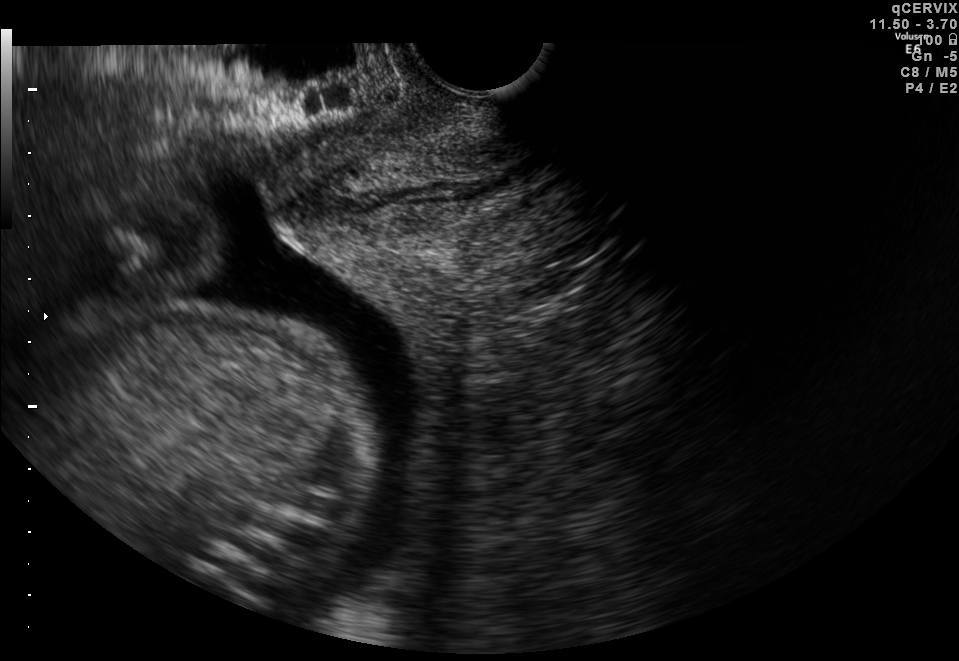
Classify this ultrasound image as one of these — fetal abdomen, fetal brain, fetal femur, fetal thorax, maternal cervix, or other. If it's fetal brain and one of the three standard brain planes (trans-thalamic, trans-cerebellum, trans-ventricular), name which.

Maternal cervix